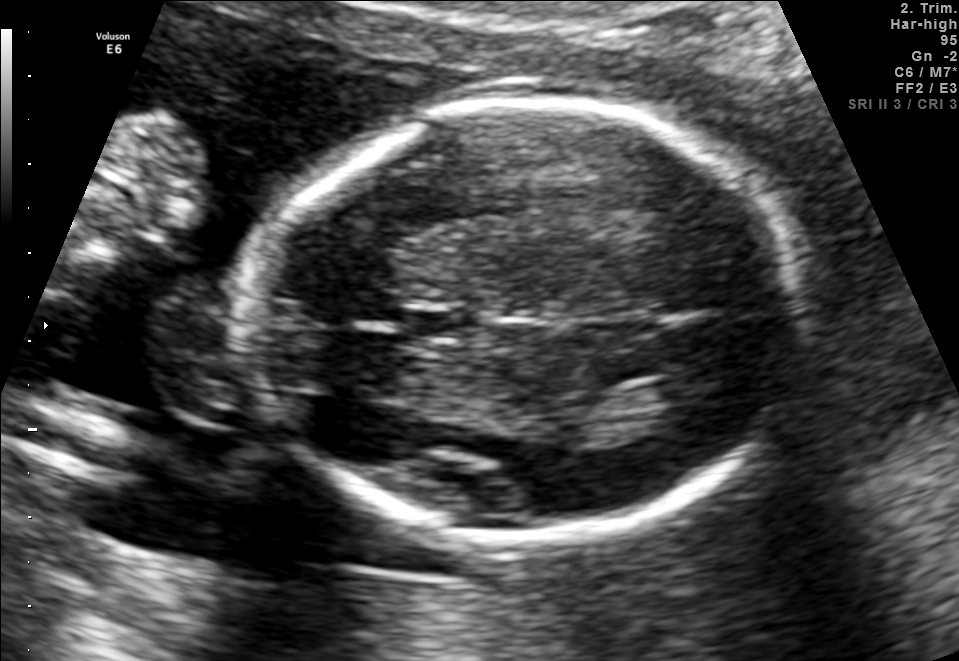
Fetal brain, trans-thalamic plane. Locate the lateral ventricle.

Lateral ventricle: [625,370,694,413]